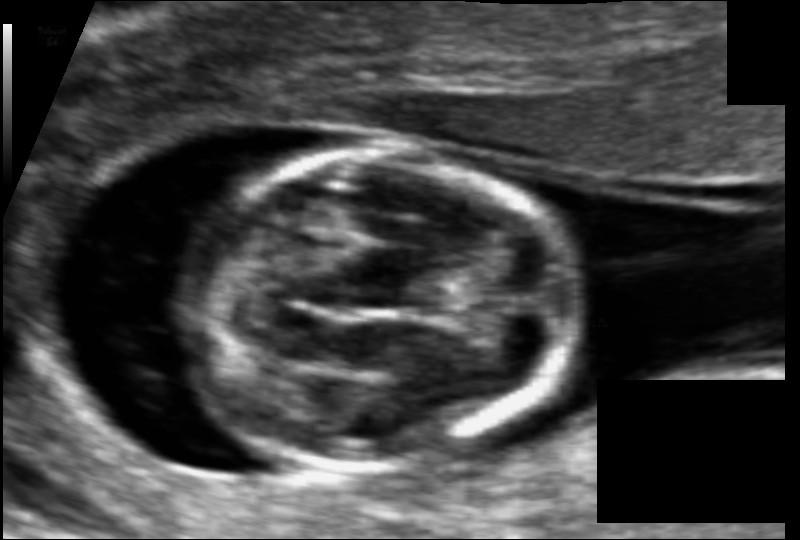
Fetal head ultrasound. Image width: 53.6 mm. Where is the fetal head?

Head bounding box: [186,154,567,469]